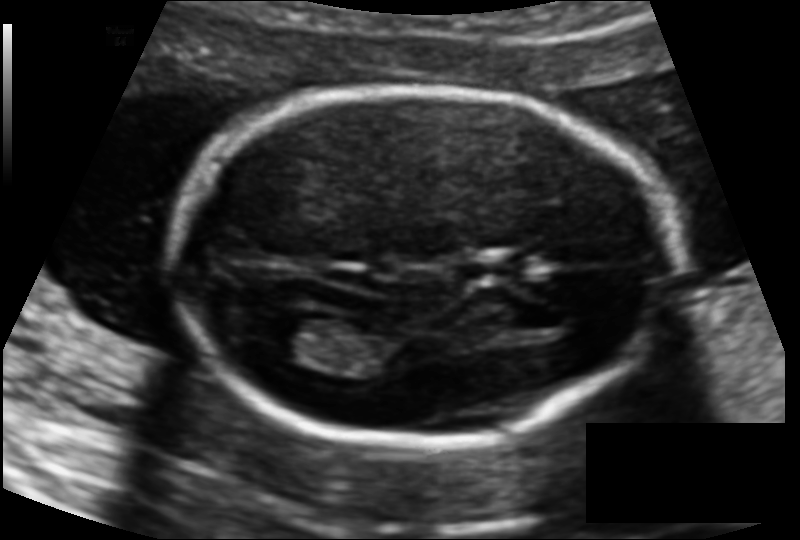
Estimate the fetal head circumference from this 2D ultrasound. Image width: 91.5 mm.

Head circumference: 158.8 mm.